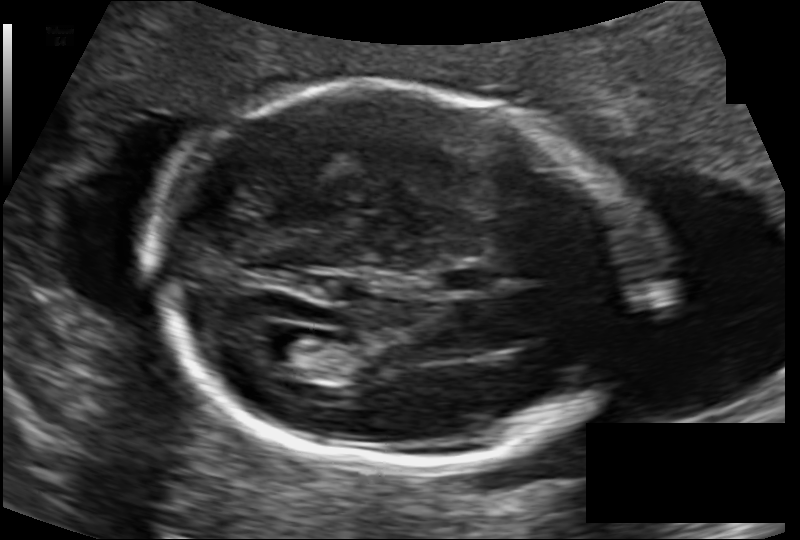
Estimate the fetal head circumference from this 2D ultrasound.

Head circumference: 169.7 mm (image width 95.8 mm).